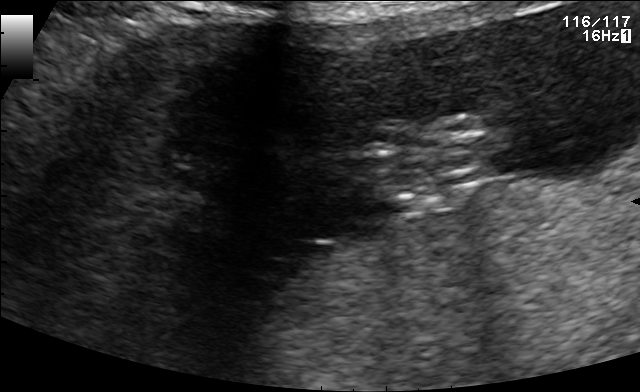
This is a 2D ultrasound frame. Does it show fetal abdomen, fetal brain, fetal femur, fetal thorax, maternal cervix, or other? If it's fetal brain and one of the three standard brain planes (trans-thalamic, trans-cerebellum, trans-ventricular), name which.

Other